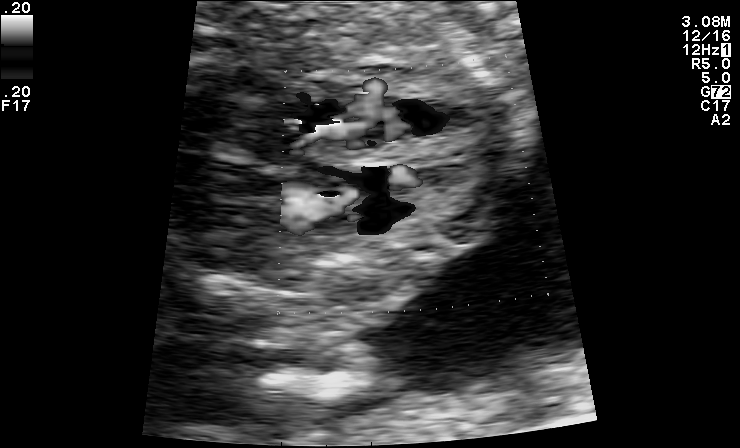
This is a 2D ultrasound frame. Does it show fetal abdomen, fetal brain, fetal femur, fetal thorax, maternal cervix, or other? If it's fetal brain and one of the three standard brain planes (trans-thalamic, trans-cerebellum, trans-ventricular), name which.

Other